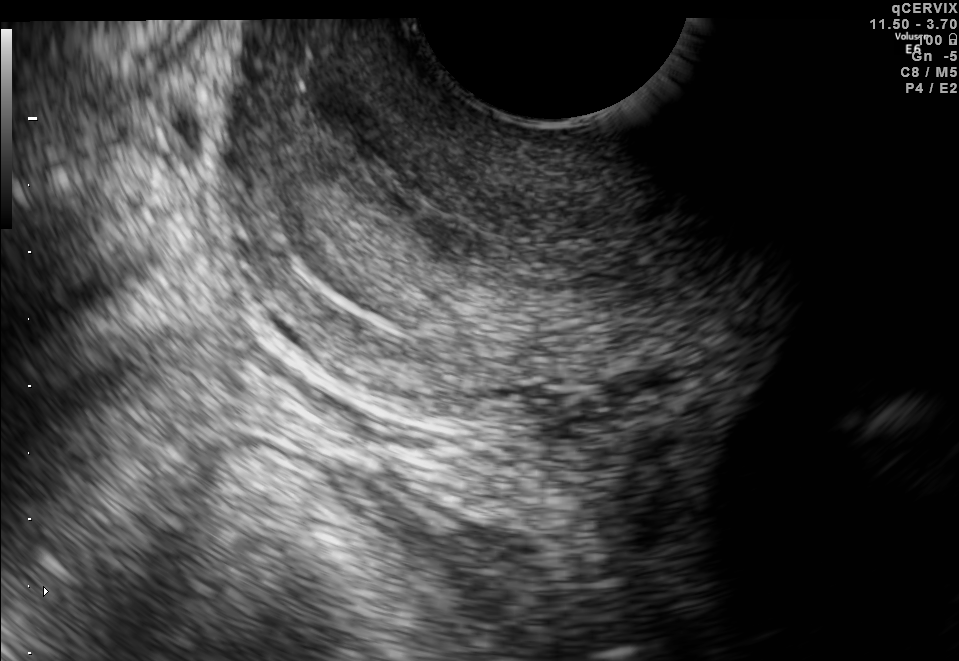
Classify this ultrasound image as one of these — fetal abdomen, fetal brain, fetal femur, fetal thorax, maternal cervix, or other. If it's fetal brain and one of the three standard brain planes (trans-thalamic, trans-cerebellum, trans-ventricular), name which.

Maternal cervix